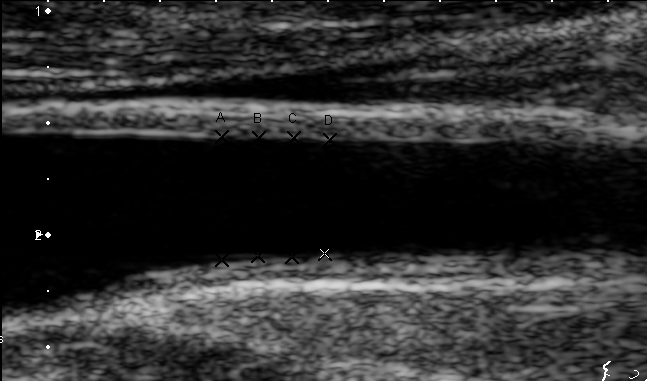
Classify this ultrasound image as one of these — fetal abdomen, fetal brain, fetal femur, fetal thorax, maternal cervix, or other. If it's fetal brain and one of the three standard brain planes (trans-thalamic, trans-cerebellum, trans-ventricular), name which.

Other